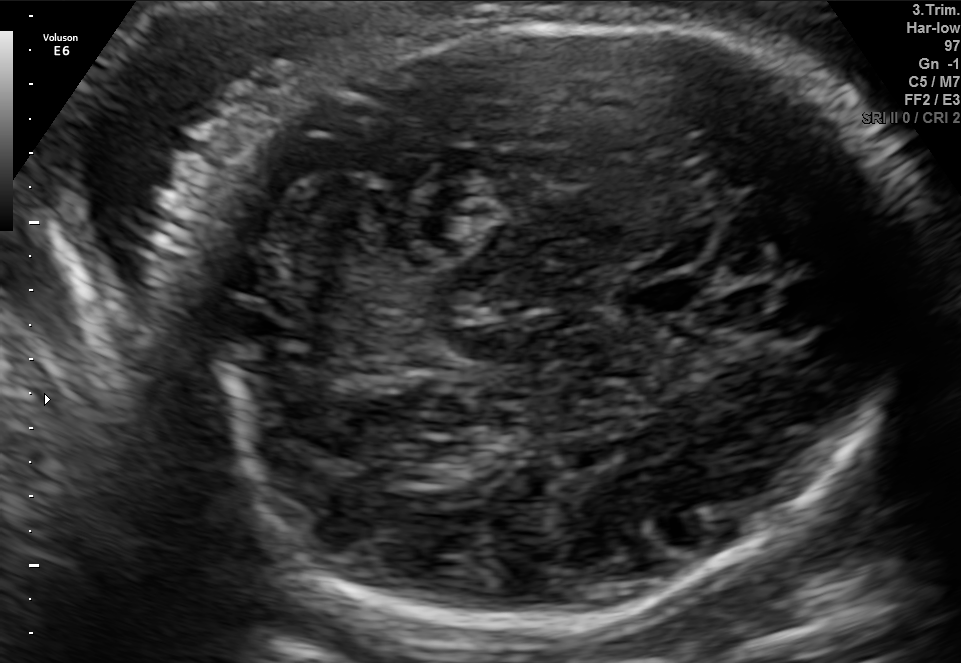
Fetal brain, trans-cerebellum plane. Give [x1,y1,x2,y2] bounding boxes for each visible structure among: fetal head, CSP, LV.

Head: [201,18,918,623]
CSP: [617,262,712,329]